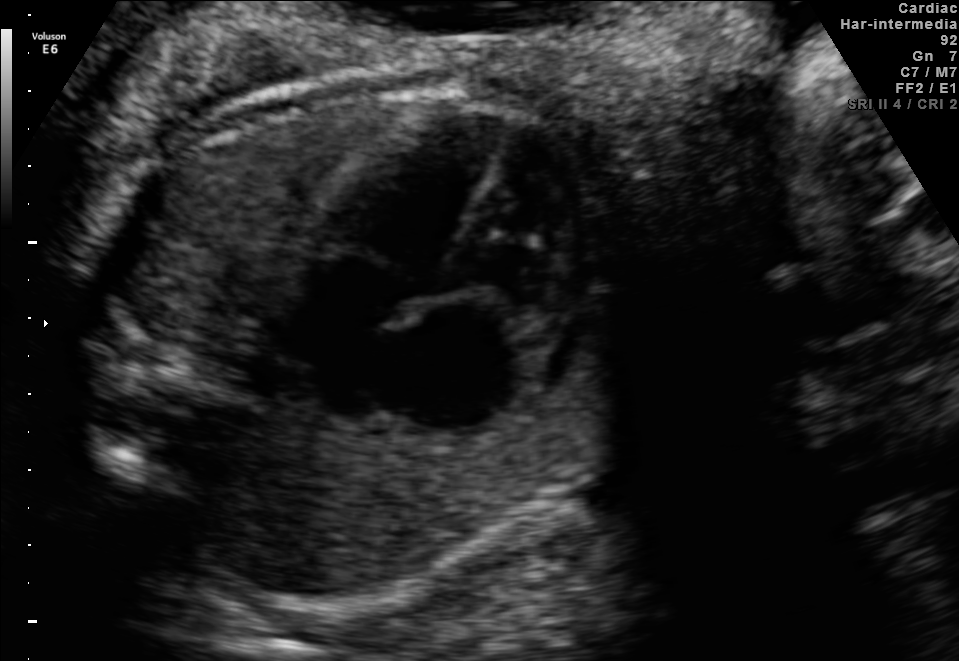
Identify the standard plane in this ultrasound image: fetal abdomen, fetal brain, fetal femur, fetal thorax, maternal cervix, or other. If it's fetal brain and one of the three standard brain planes (trans-thalamic, trans-cerebellum, trans-ventricular), name which.

Fetal thorax